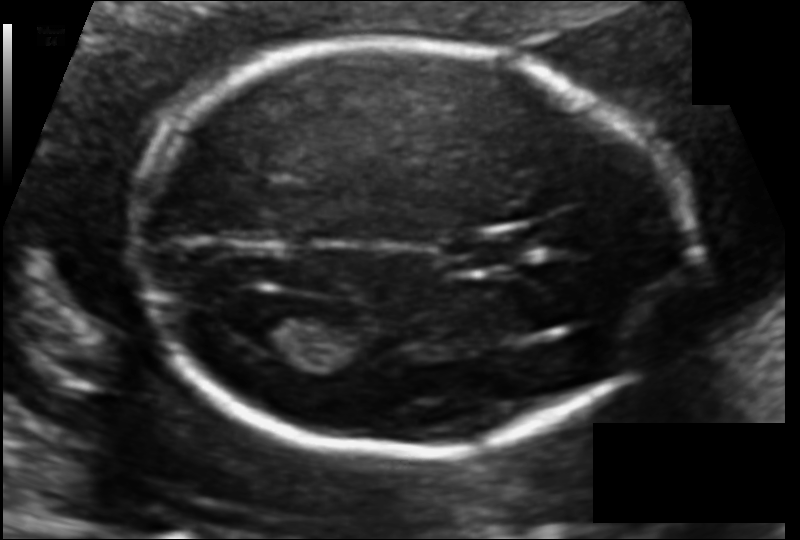
Measure the fetal head circumference shown in this ultrasound image. Image width: 84.8 mm.

Head circumference: 166.4 mm.